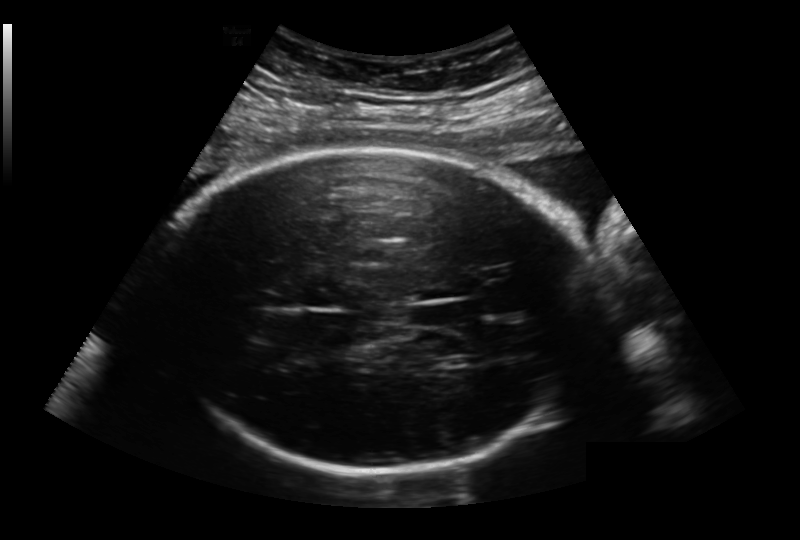
Estimate the fetal head circumference from this 2D ultrasound. Image width: 188.7 mm.

Head circumference: 294.1 mm.